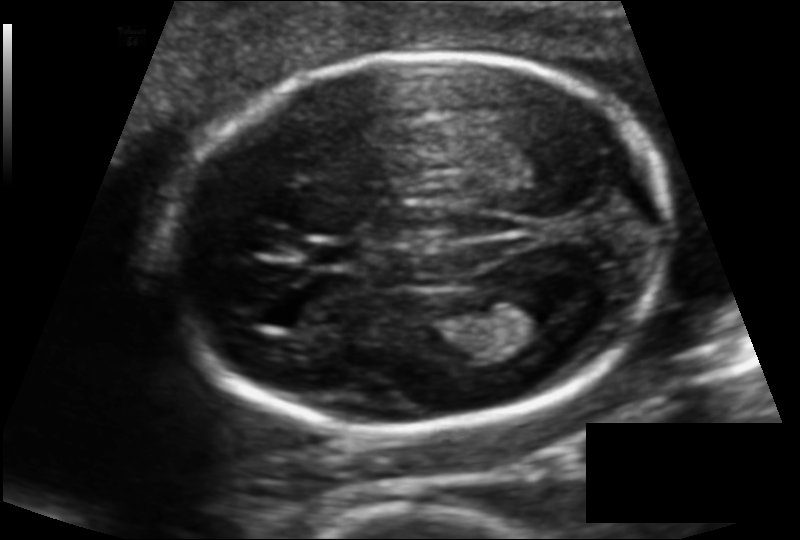
In this fetal head ultrasound, give the bounding box of the fetal head. Image width: 95.8 mm.

[171,51,672,431]